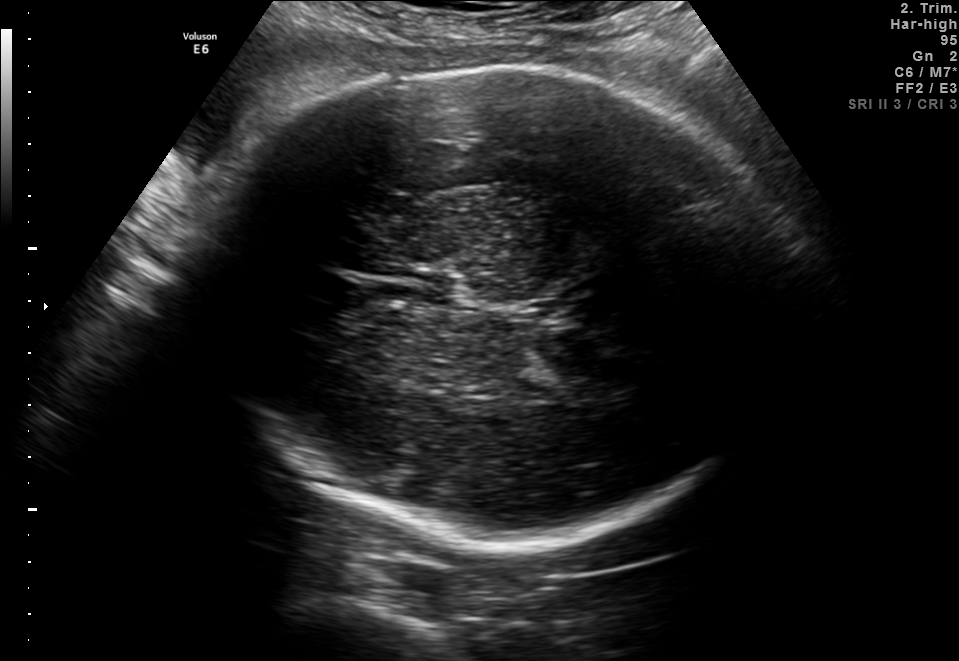
Fetal brain, trans-thalamic plane. Locate the fetal head.

Head: [203,67,800,548]